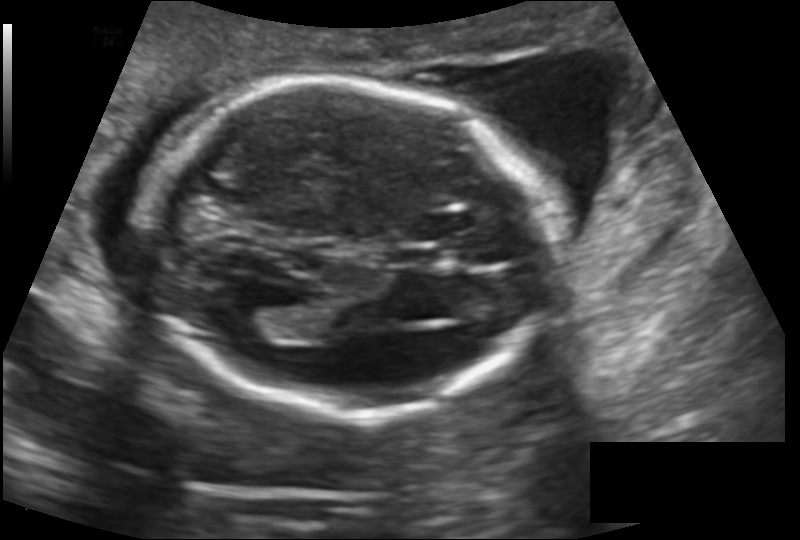
Fetal head ultrasound. Image width: 116.4 mm. Where is the cavum septum pellucidum?

CSP bounding box: [387,247,444,267]